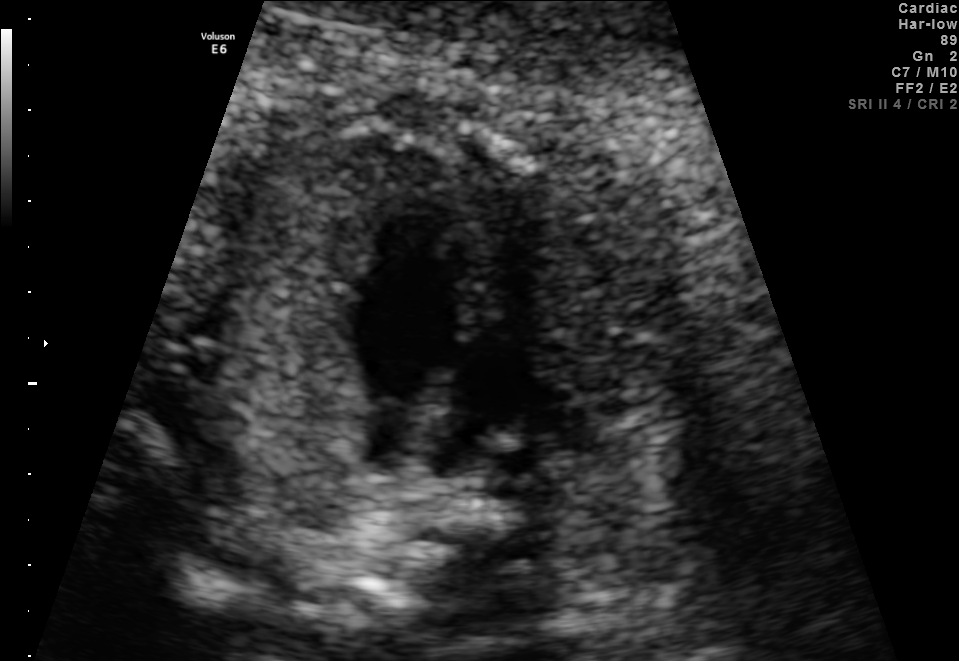
Which standard ultrasound plane is shown: fetal abdomen, fetal brain, fetal femur, fetal thorax, maternal cervix, or other? If it's fetal brain and one of the three standard brain planes (trans-thalamic, trans-cerebellum, trans-ventricular), name which.

Other